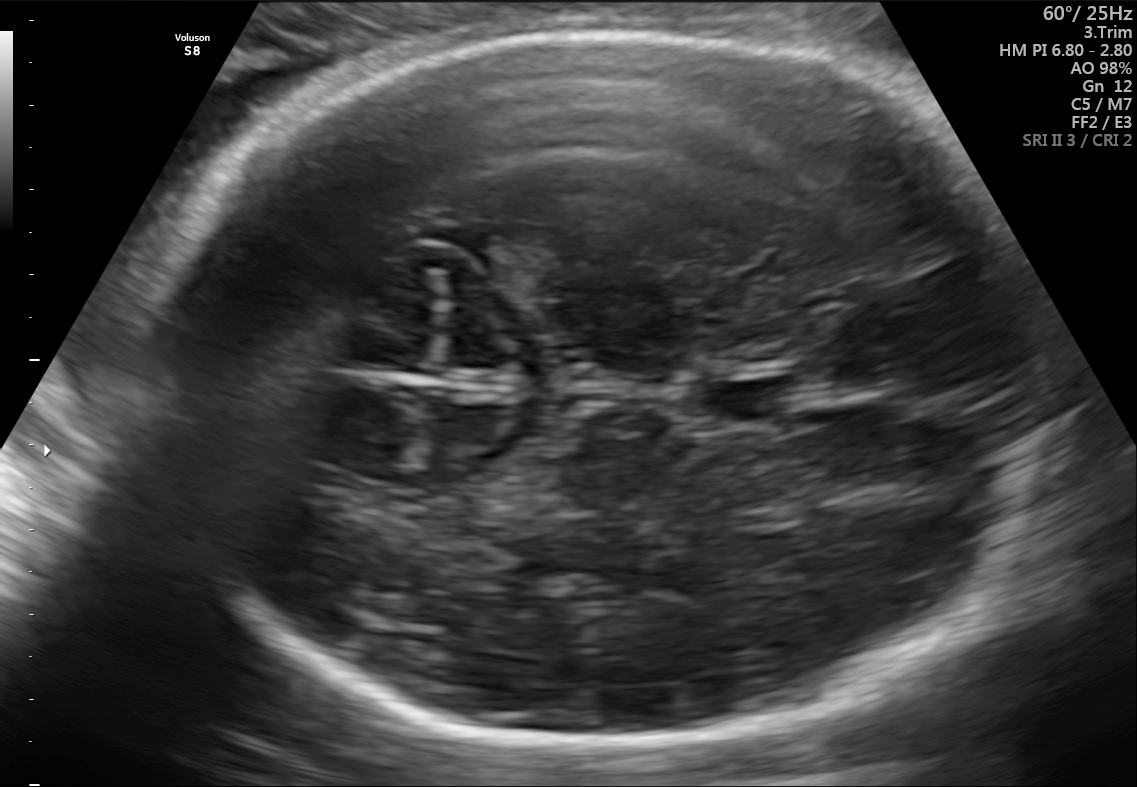
Fetal brain, trans-thalamic plane. Locate the fetal head and, if visible, the cavum septum pellucidum (CSP) and lateral ventricle (LV). Give bounding boxes as [x1,y1,x2,y2].

Head: [120,29,1055,749]
CSP: [703,372,804,426]